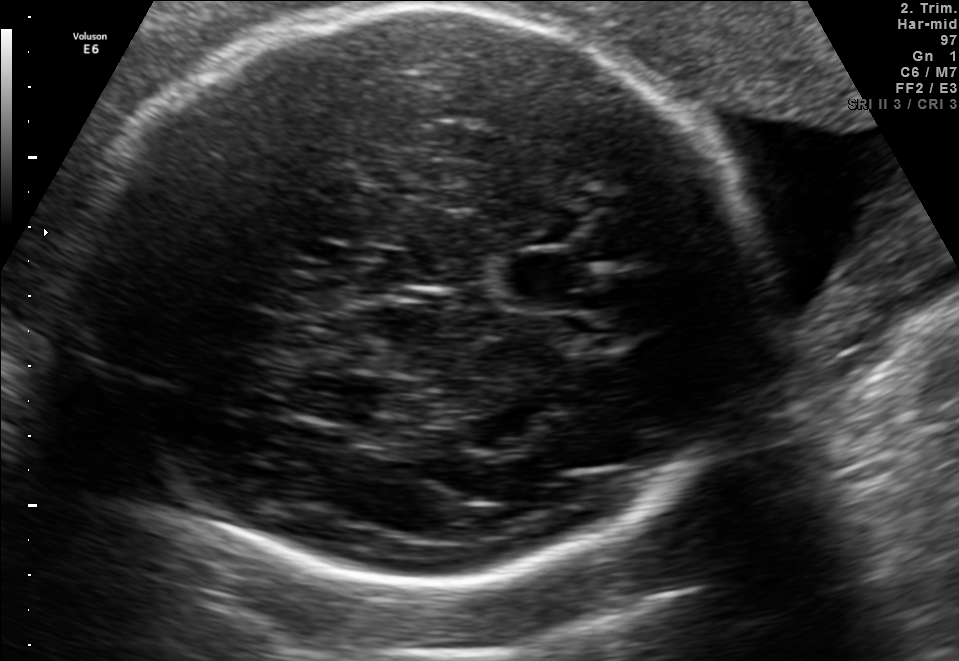
Fetal brain, trans-thalamic plane. Locate the cavum septum pellucidum.

CSP: [502,251,597,310]